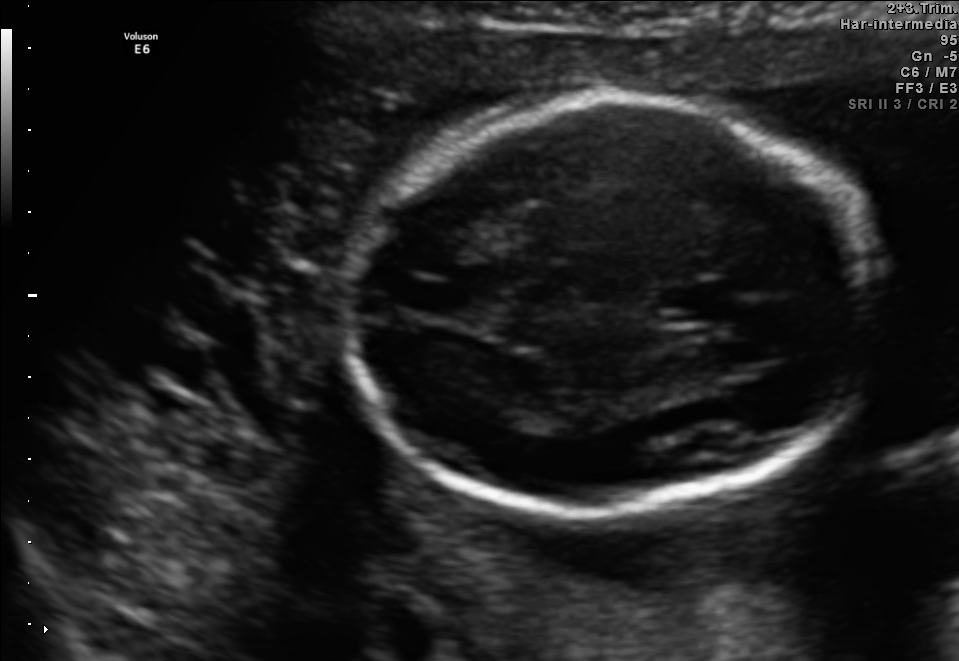
Classify this ultrasound image as one of these — fetal abdomen, fetal brain, fetal femur, fetal thorax, maternal cervix, or other. If it's fetal brain and one of the three standard brain planes (trans-thalamic, trans-cerebellum, trans-ventricular), name which.

Fetal brain (trans-thalamic plane)